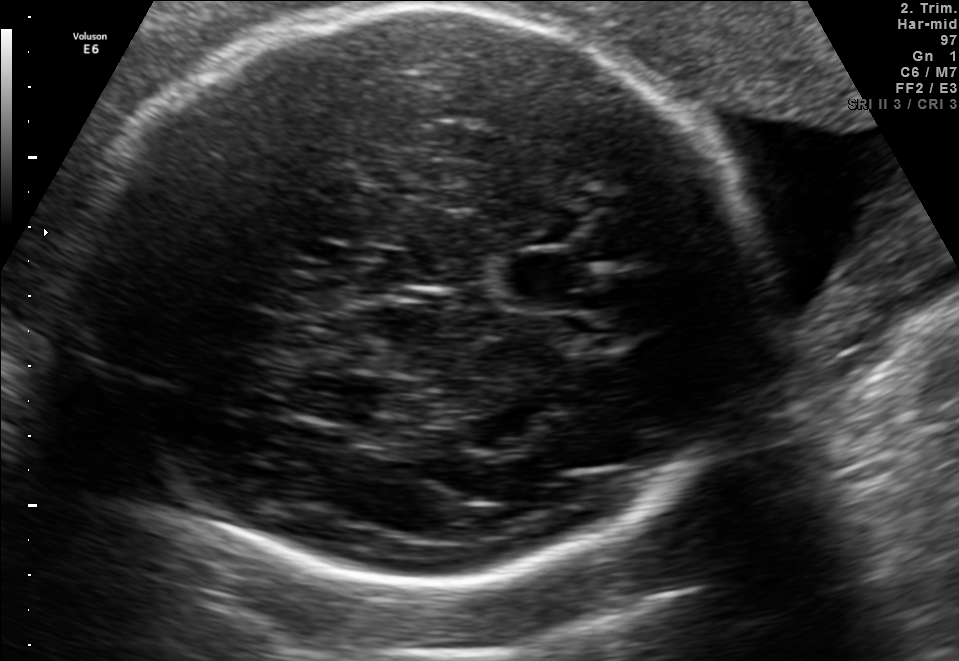
Fetal brain, trans-thalamic plane. Give [x1,y1,x2,y2] bounding boxes for each visible structure among: fetal head, CSP, LV.

Head: [63,9,752,588]
CSP: [502,251,597,310]